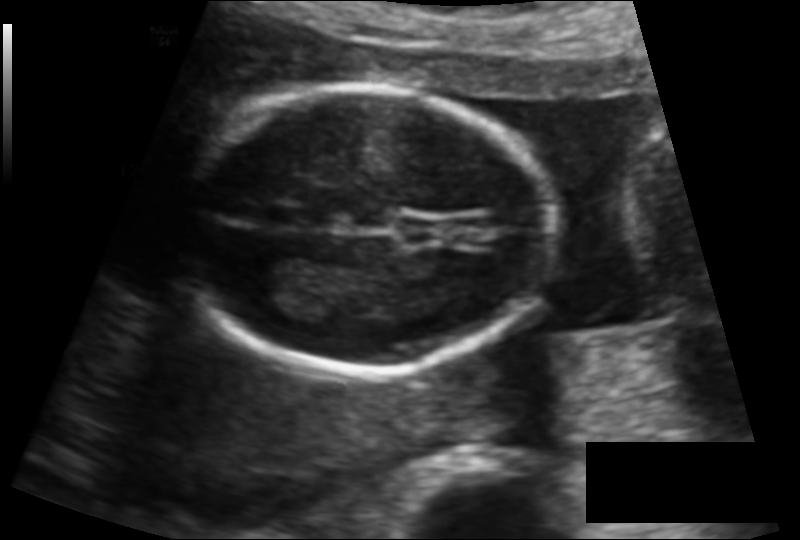
Measure the fetal head circumference shown in this ultrasound image. Image width: 93.2 mm.

Head circumference: 125.2 mm.